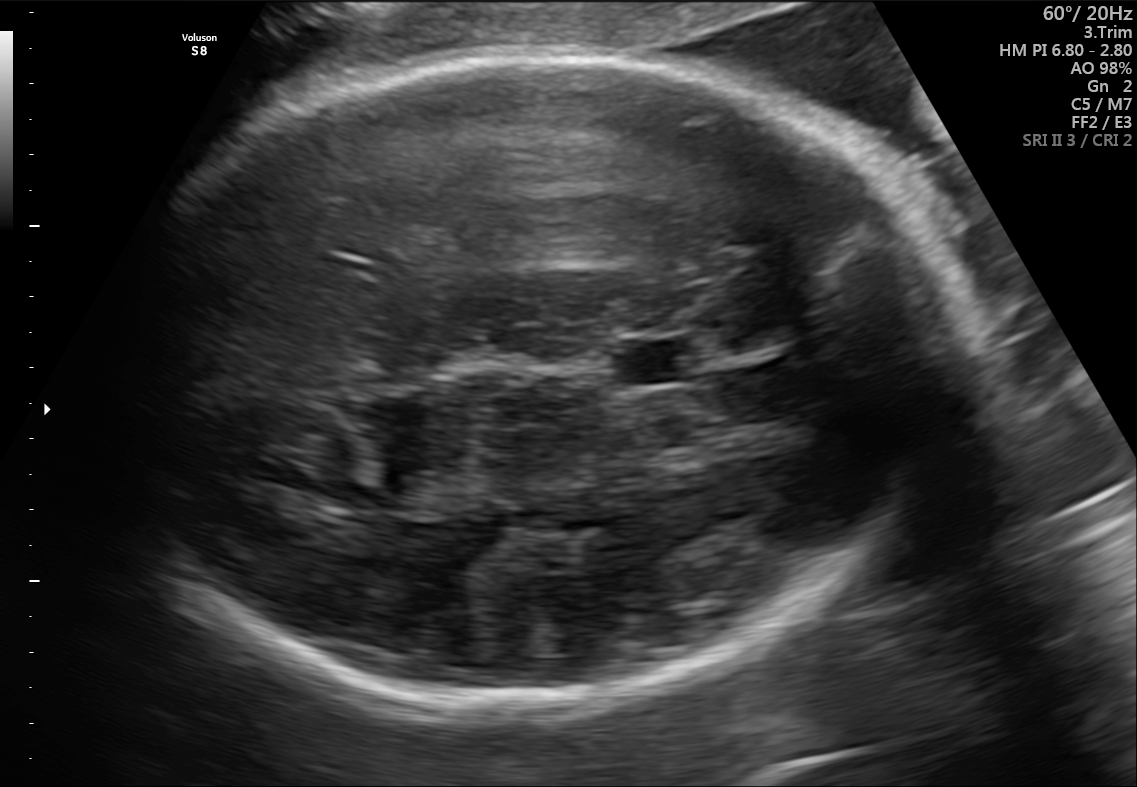
Fetal brain, trans-thalamic plane. Where is the cavum septum pellucidum?

CSP bounding box: [614,336,706,388]